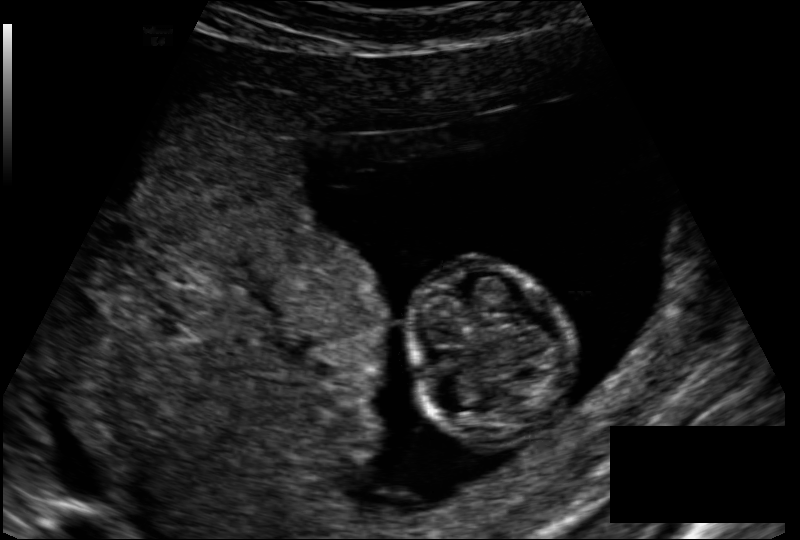
Fetal head ultrasound. Image width: 102.1 mm. Give [x1,y1,x2,y2] bounding boxes for each visible structure among: fetal head, CSP, LV.

Head: [408,260,567,439]